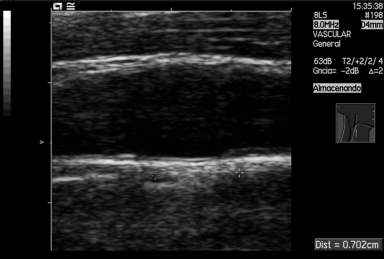
Which standard ultrasound plane is shown: fetal abdomen, fetal brain, fetal femur, fetal thorax, maternal cervix, or other? If it's fetal brain and one of the three standard brain planes (trans-thalamic, trans-cerebellum, trans-ventricular), name which.

Other